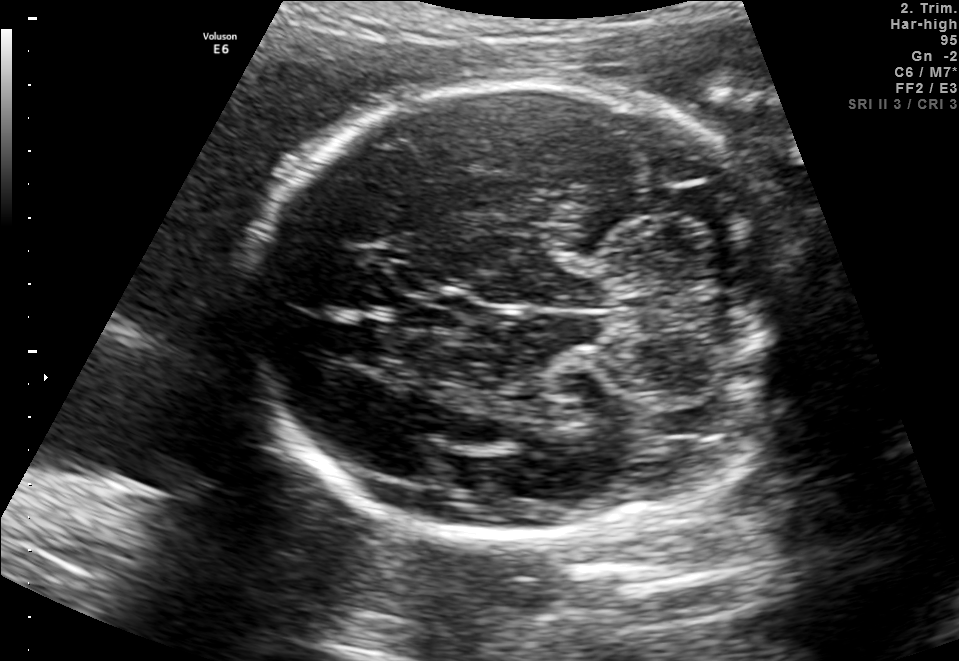
Fetal brain, trans-cerebellum plane. Where is the cavum septum pellucidum?

CSP bounding box: [402,292,466,332]